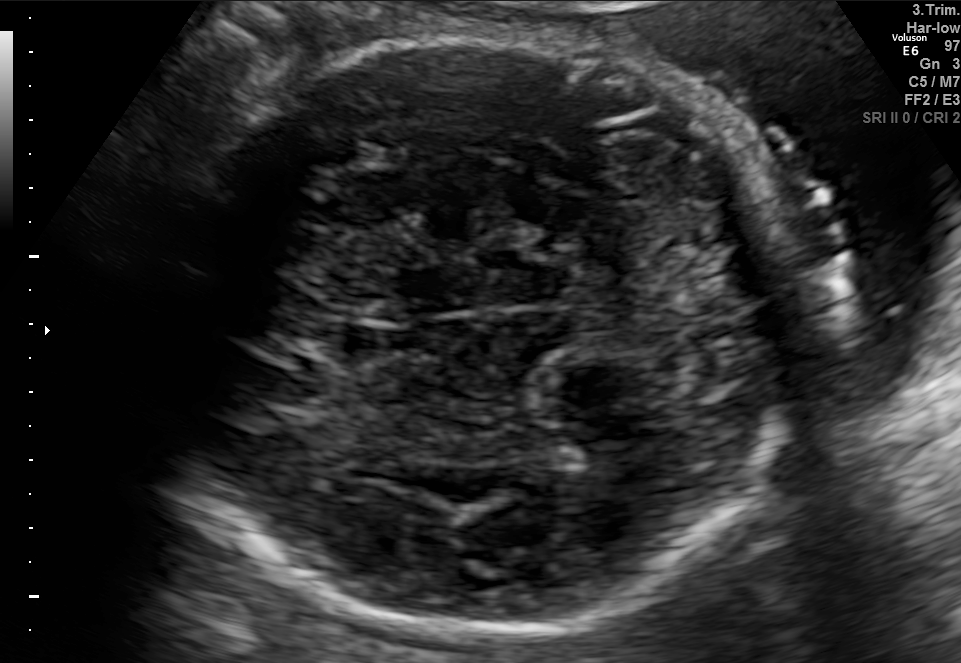
In this fetal brain, trans-thalamic plane, give bounding boxes for the head outline, cavum septum pellucidum (CSP), and lateral ventricle (LV), where visible.

Head: [164,29,795,626]